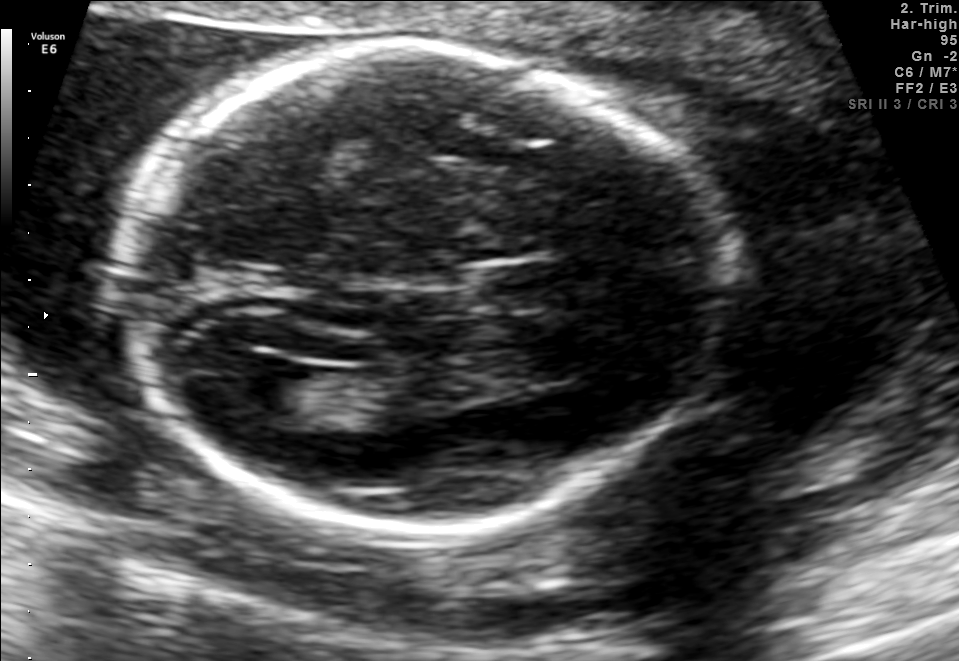
In this fetal brain, trans-ventricular plane, give the bounding box of the fetal head.

[106,33,747,548]